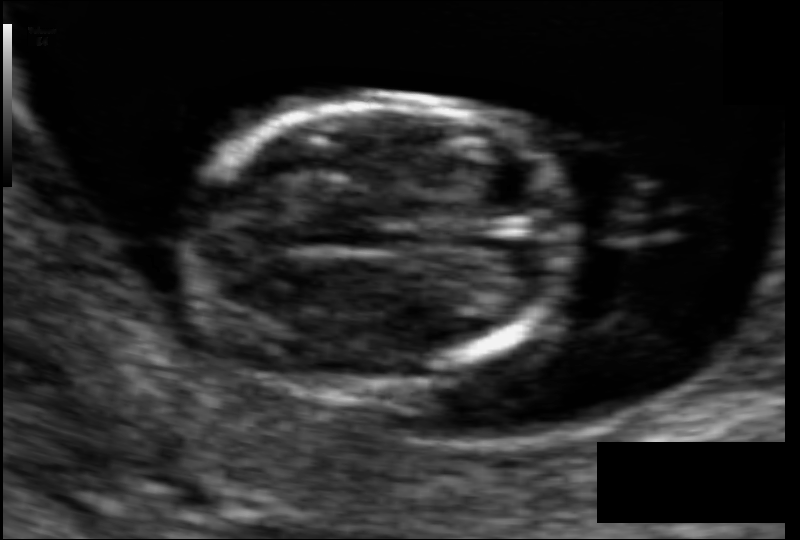
Estimate the fetal head circumference from this 2D ultrasound. Image width: 52.8 mm.

Head circumference: 71.6 mm.